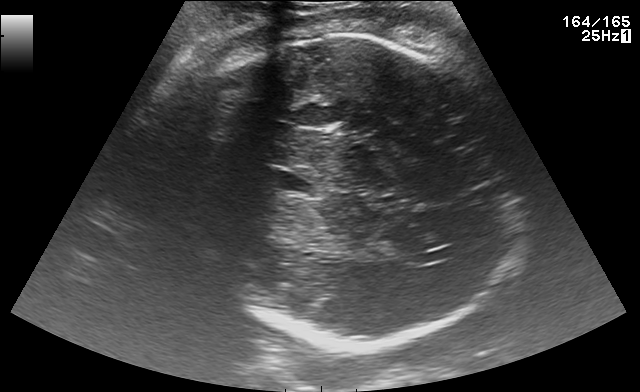
Fetal brain, trans-thalamic plane. Give [x1,y1,x2,y2] bounding boxes for each visible structure among: fetal head, CSP, LV.

Head: [190,36,516,346]
CSP: [276,169,313,193]
Lateral ventricle: [413,243,456,269]